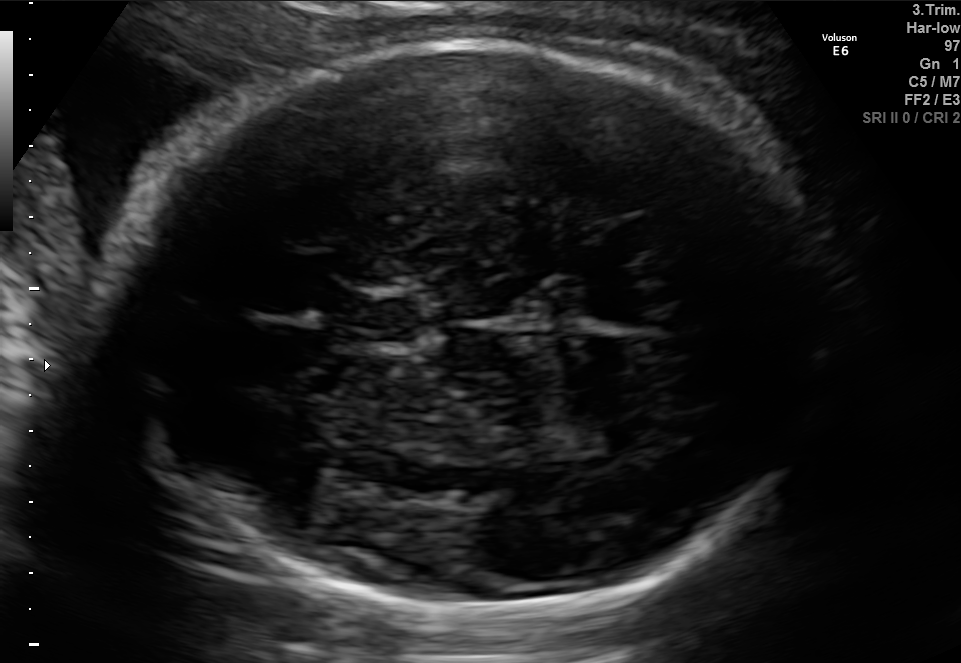
Fetal brain, trans-thalamic plane. Give [x1,y1,x2,y2] bounding boxes for each visible structure among: fetal head, CSP, LV.

Head: [106,45,821,614]
CSP: [343,297,419,343]